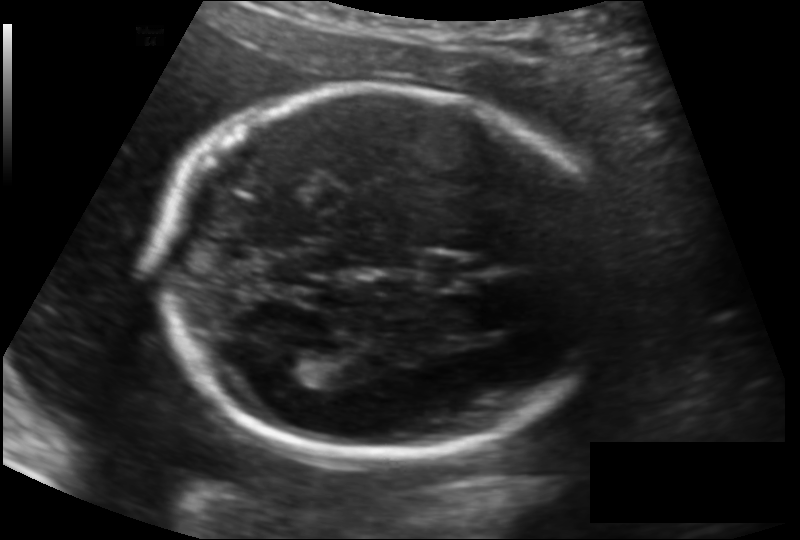
Fetal head ultrasound. Image width: 107.5 mm. Locate the fetal head and, if visible, the cavum septum pellucidum (CSP) and lateral ventricle (LV). Give bounding boxes as [x1,y1,x2,y2].

Head: [158,87,610,458]
CSP: [412,251,474,292]
Lateral ventricle: [270,345,335,390]